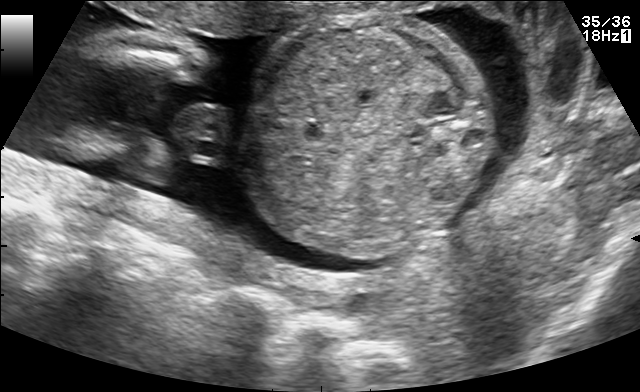
Classify this ultrasound image as one of these — fetal abdomen, fetal brain, fetal femur, fetal thorax, maternal cervix, or other. If it's fetal brain and one of the three standard brain planes (trans-thalamic, trans-cerebellum, trans-ventricular), name which.

Other